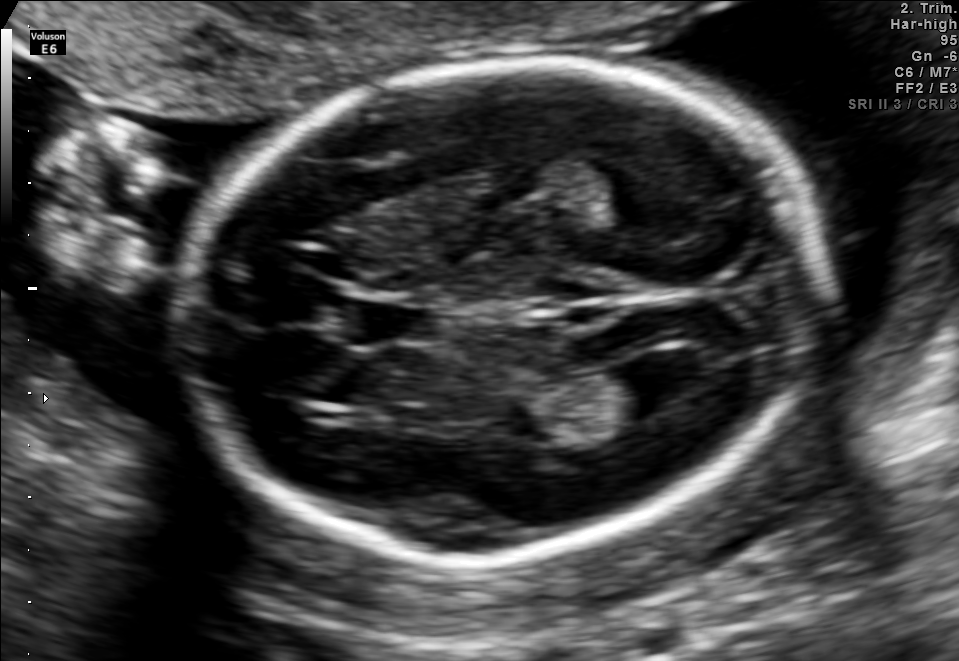
Classify this ultrasound image as one of these — fetal abdomen, fetal brain, fetal femur, fetal thorax, maternal cervix, or other. If it's fetal brain and one of the three standard brain planes (trans-thalamic, trans-cerebellum, trans-ventricular), name which.

Fetal brain (trans-ventricular plane)